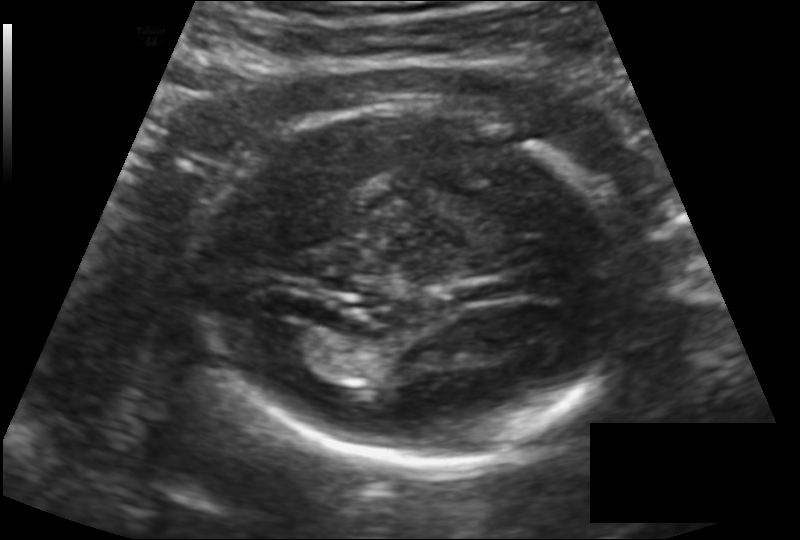
Fetal head ultrasound. Image width: 113.7 mm. Where is the fetal head?

Head bounding box: [206,107,627,469]